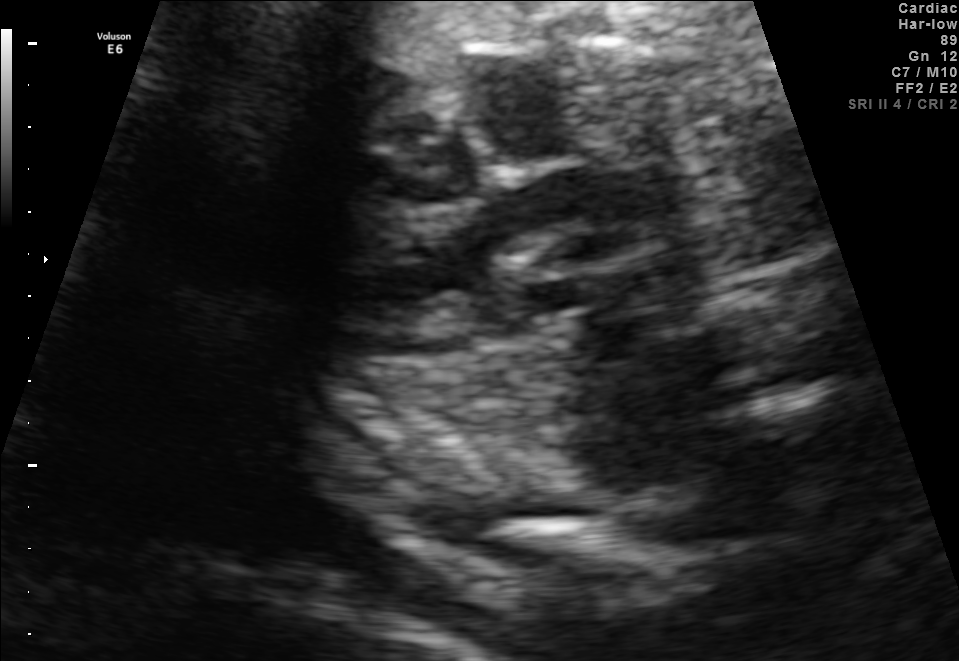
Identify the standard plane in this ultrasound image: fetal abdomen, fetal brain, fetal femur, fetal thorax, maternal cervix, or other. If it's fetal brain and one of the three standard brain planes (trans-thalamic, trans-cerebellum, trans-ventricular), name which.

Other